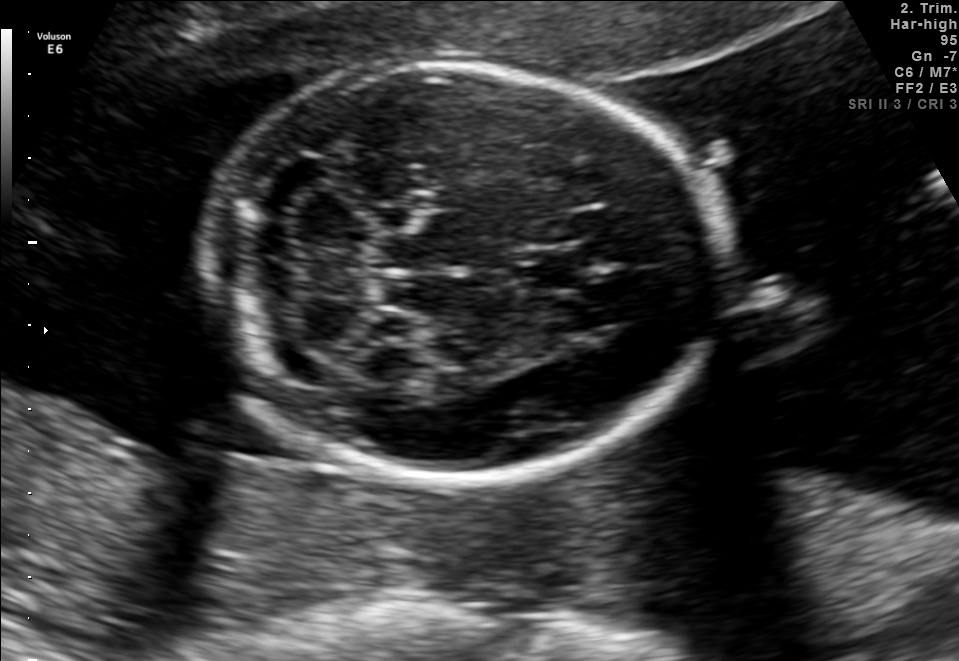
In this fetal brain, trans-cerebellum plane, give bounding boxes for the head outline, cavum septum pellucidum (CSP), and lateral ventricle (LV), where visible.

Head: [207,68,724,481]
CSP: [519,245,586,294]